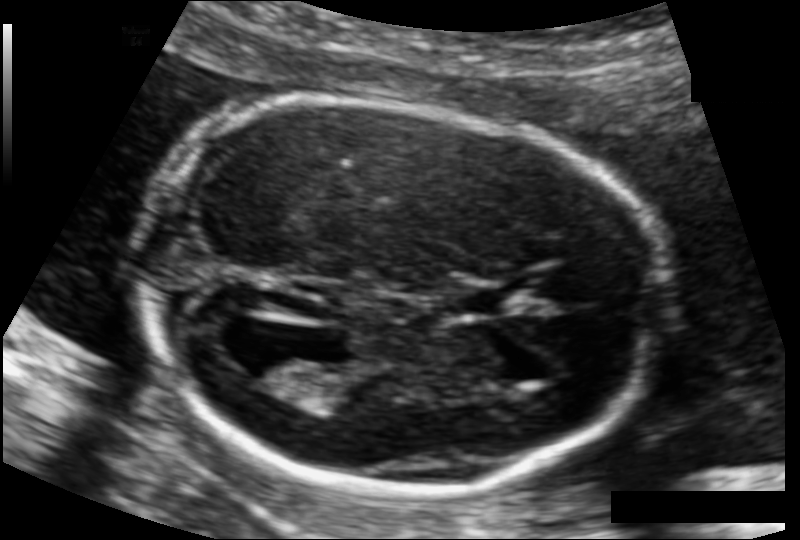
Estimate the fetal head circumference from this 2D ultrasound. Image width: 85.7 mm.

Head circumference: 161.6 mm.